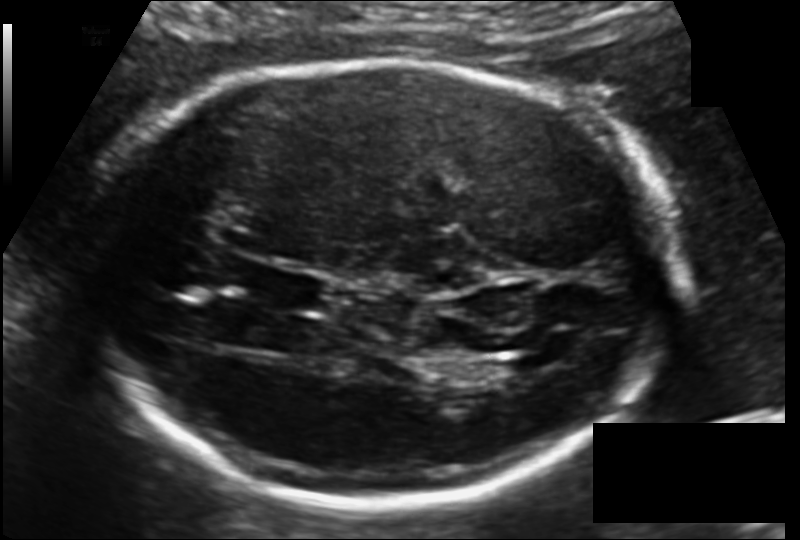
Estimate the fetal head circumference from this 2D ultrasound.

Head circumference: 223.9 mm (image width 107.8 mm).